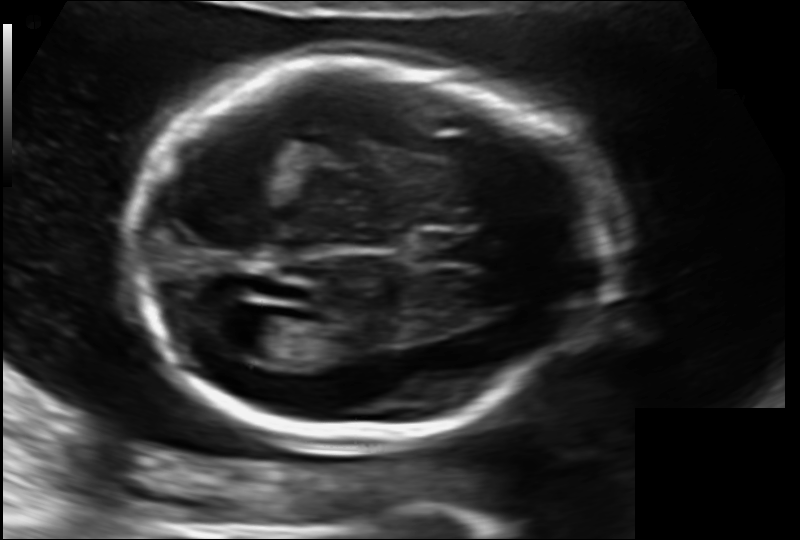
Estimate the fetal head circumference from this 2D ultrasound.

Head circumference: 180.3 mm (image width 103.9 mm).